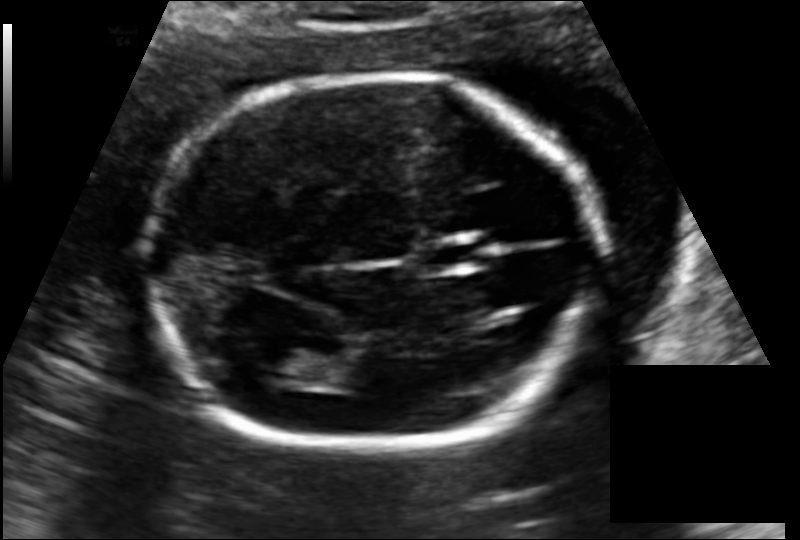
What is the fetal head circumference? Image width is 101.6 mm.

170.5 mm